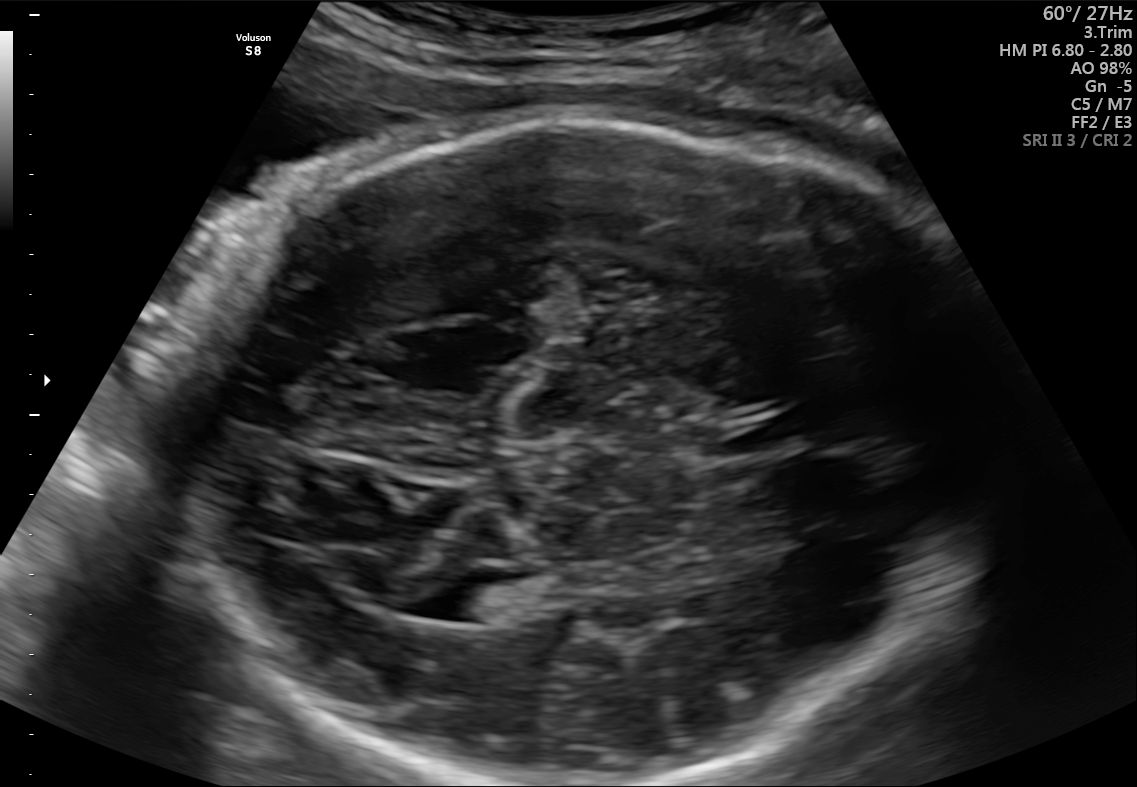
Fetal brain, trans-thalamic plane. Give [x1,y1,x2,y2] bounding boxes for each visible structure among: fetal head, CSP, LV.

Head: [177,119,1010,785]
CSP: [710,410,801,461]
Lateral ventricle: [416,563,526,633]